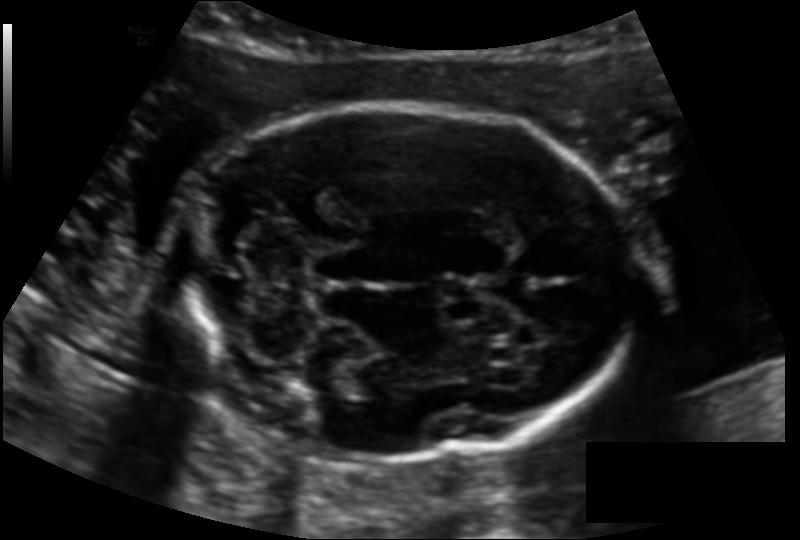
Estimate the fetal head circumference from this 2D ultrasound.

Head circumference: 170.5 mm (image width 102.3 mm).